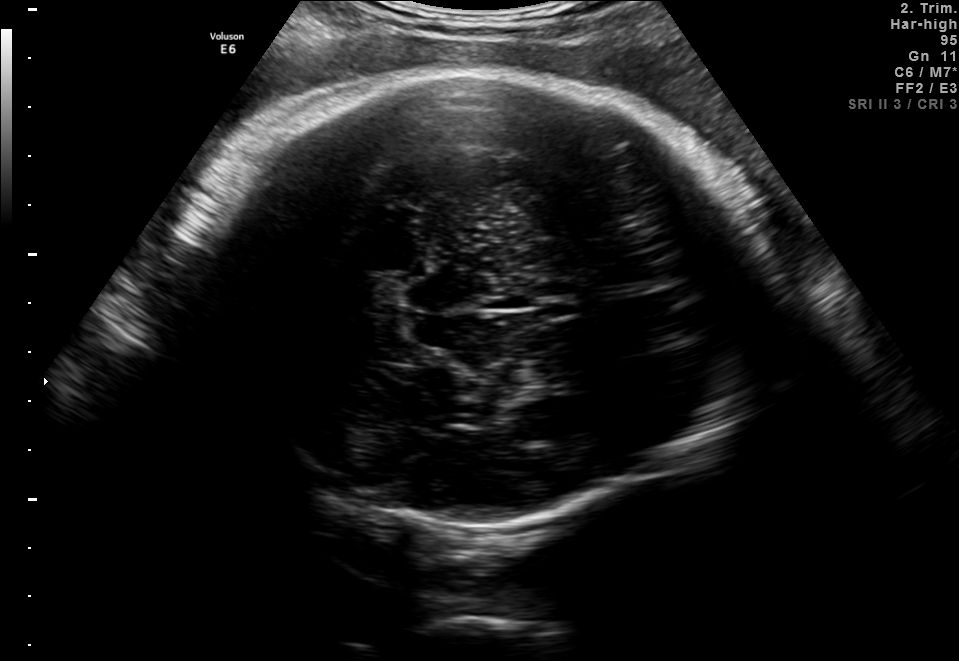
Fetal brain, trans-thalamic plane. Locate the fetal head.

Head: [171,70,748,541]